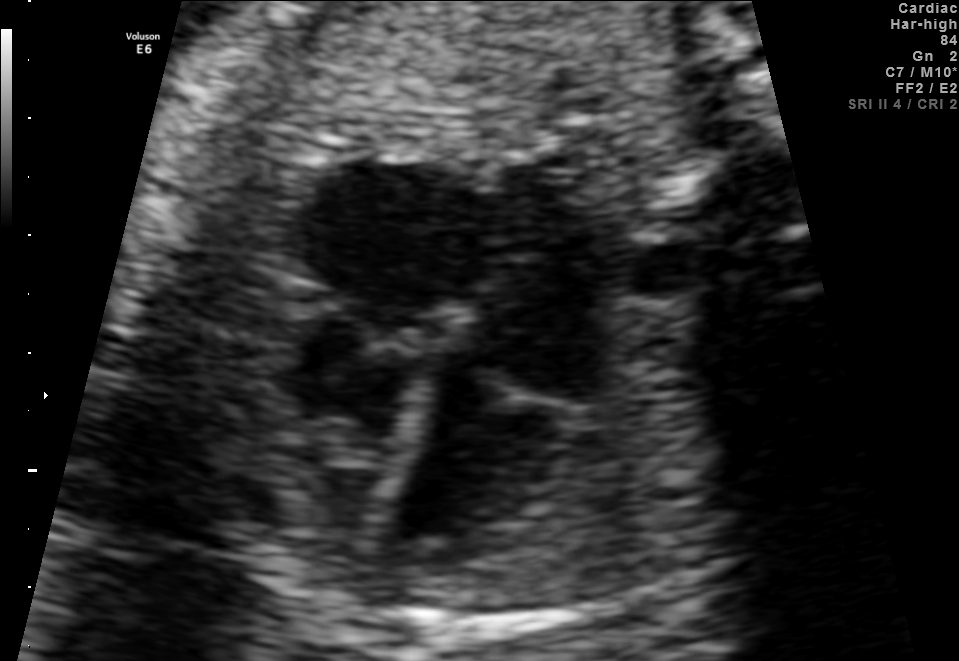
Identify the standard plane in this ultrasound image: fetal abdomen, fetal brain, fetal femur, fetal thorax, maternal cervix, or other. If it's fetal brain and one of the three standard brain planes (trans-thalamic, trans-cerebellum, trans-ventricular), name which.

Fetal thorax